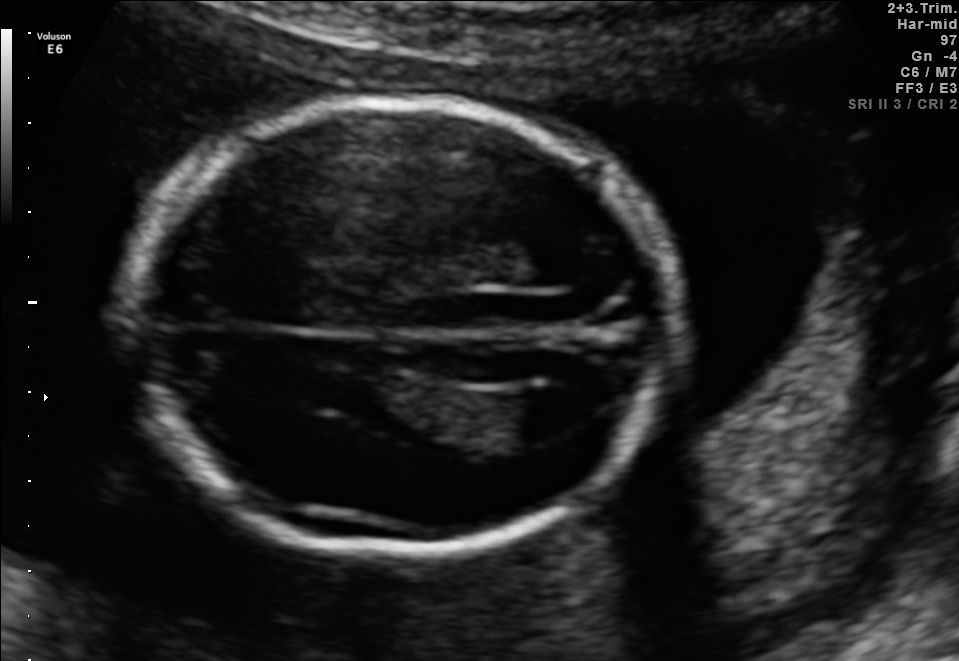
Fetal brain, trans-ventricular plane. Give [x1,y1,x2,y2] bounding boxes for each visible structure among: fetal head, CSP, LV.

Head: [106,90,699,569]
Lateral ventricle: [502,374,598,448]